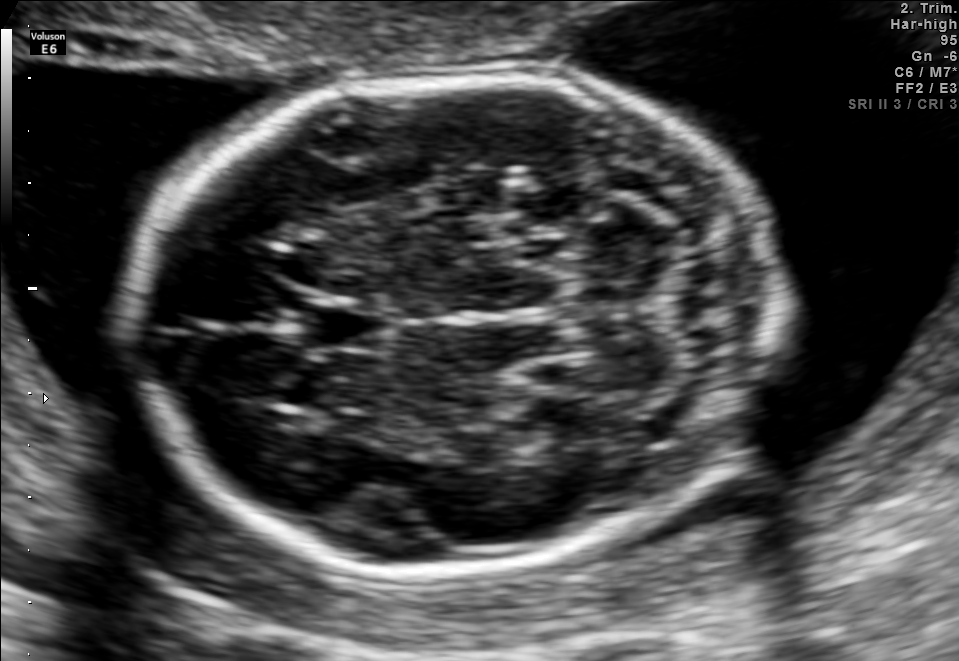
Fetal brain, trans-cerebellum plane. Locate the fetal head and, if visible, the cavum septum pellucidum (CSP) and lateral ventricle (LV). Give bounding boxes as [x1,y1,x2,y2].

Head: [133,70,778,569]
CSP: [294,297,389,353]